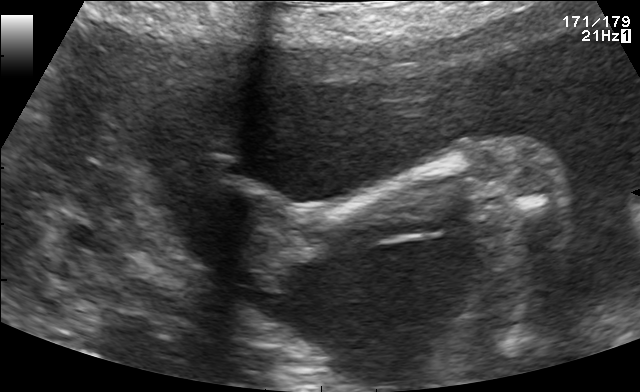
Classify this ultrasound image as one of these — fetal abdomen, fetal brain, fetal femur, fetal thorax, maternal cervix, or other. If it's fetal brain and one of the three standard brain planes (trans-thalamic, trans-cerebellum, trans-ventricular), name which.

Other